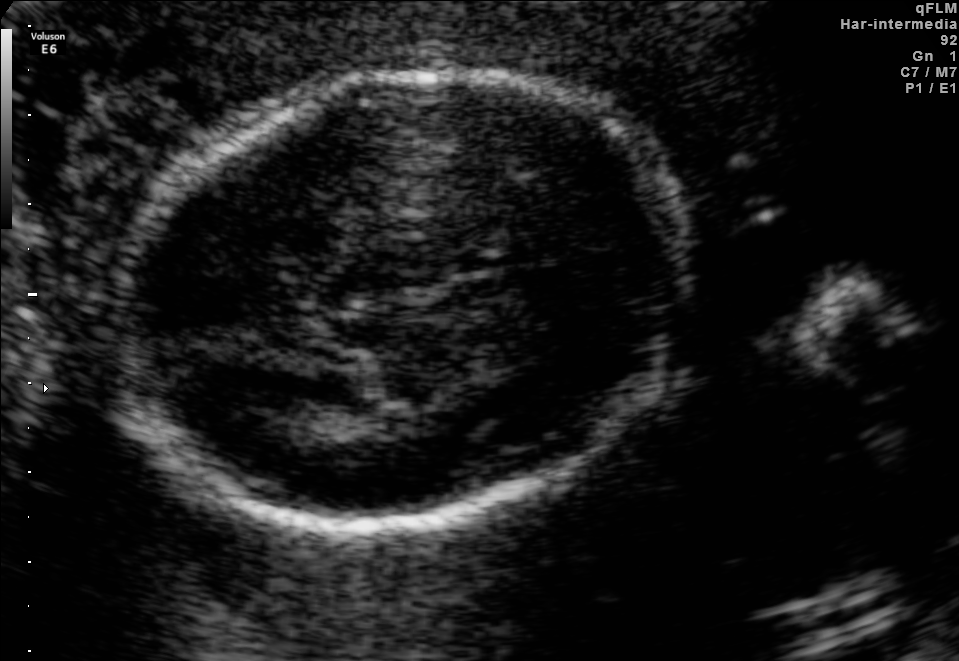
Identify the standard plane in this ultrasound image: fetal abdomen, fetal brain, fetal femur, fetal thorax, maternal cervix, or other. If it's fetal brain and one of the three standard brain planes (trans-thalamic, trans-cerebellum, trans-ventricular), name which.

Fetal brain (trans-thalamic plane)